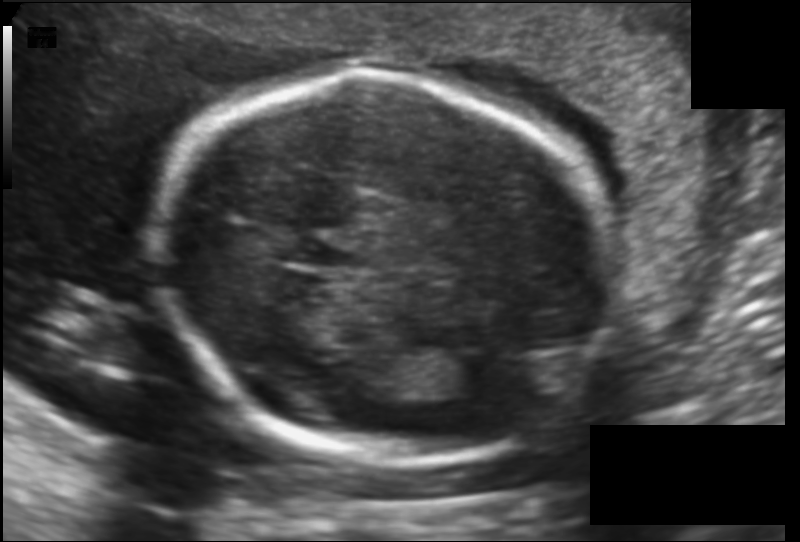
In this fetal head ultrasound, give bounding boxes for the head outline, cavum septum pellucidum (CSP), and lateral ventricle (LV), where visible. Image width: 103.7 mm.

Head: [165,72,618,463]